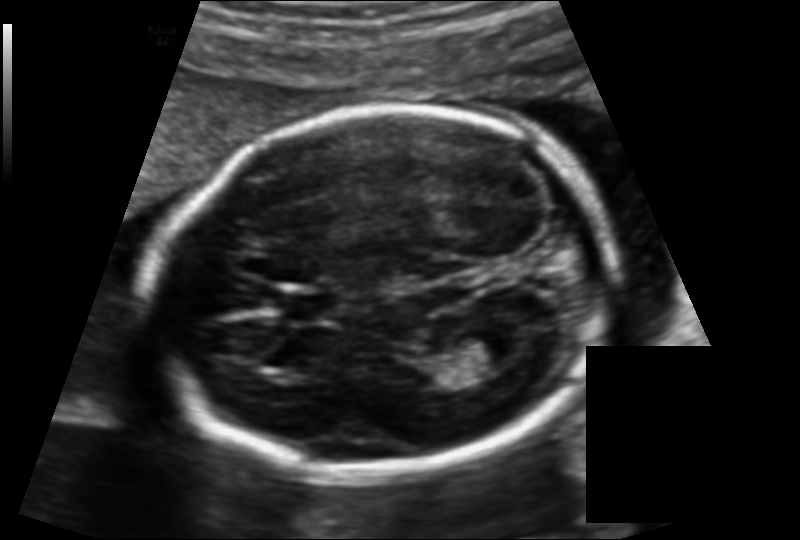
Fetal head ultrasound. Image width: 104.7 mm. Where is the fetal head?

Head bounding box: [153,105,615,475]